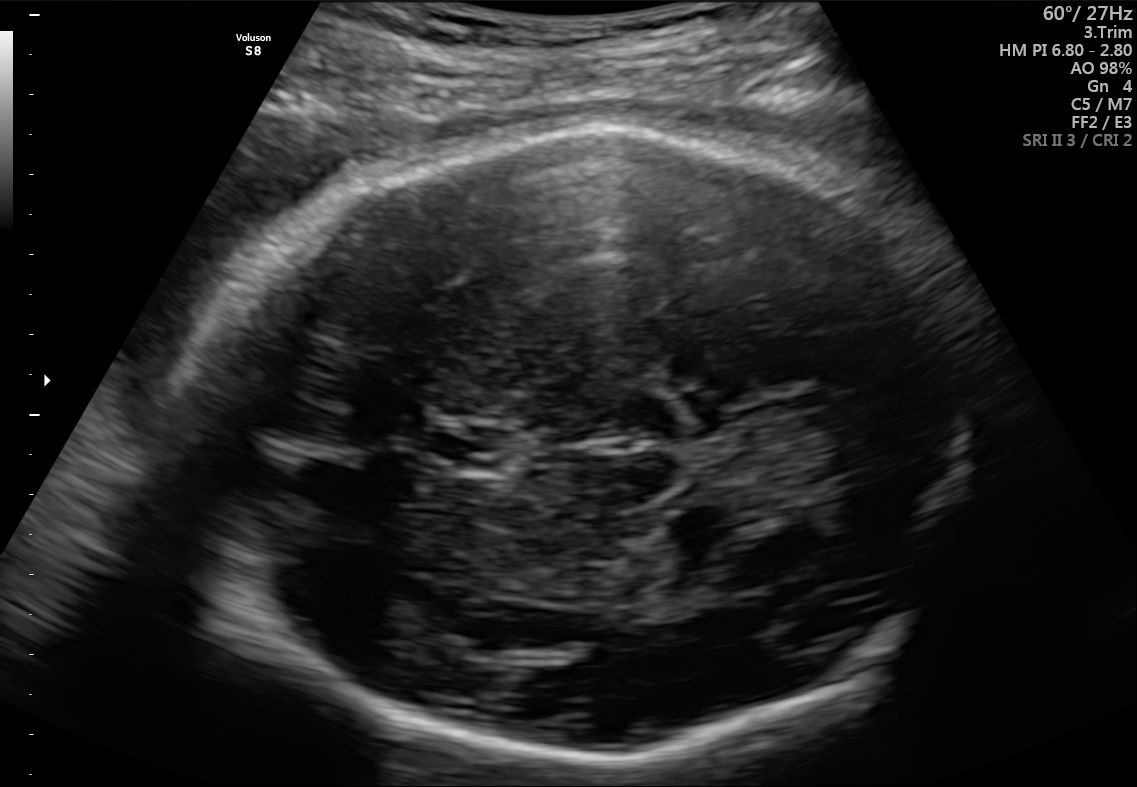
In this fetal brain, trans-thalamic plane, give the bounding box of the cavum septum pellucidum.

[425,422,511,474]